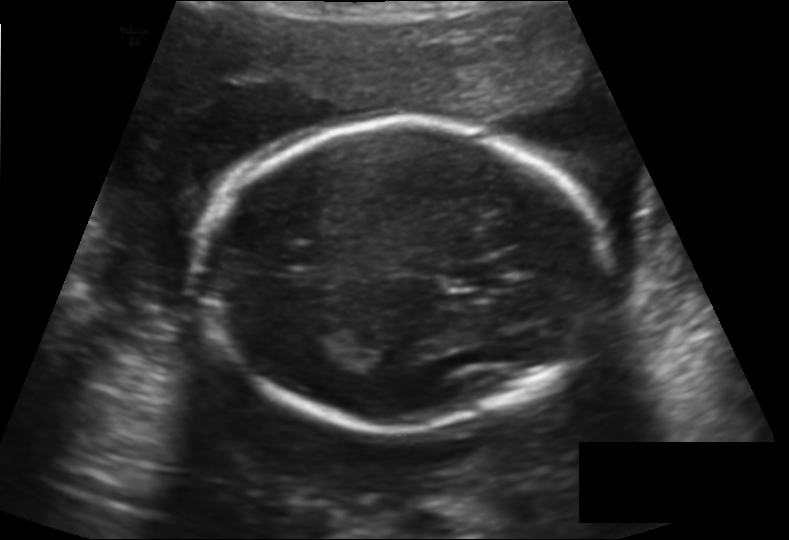
Fetal head ultrasound. Image width: 124.3 mm. Give [x1,y1,x2,y2] bounding boxes for each visible structure among: fetal head, CSP, LV.

Head: [207,119,601,431]
CSP: [443,255,508,292]